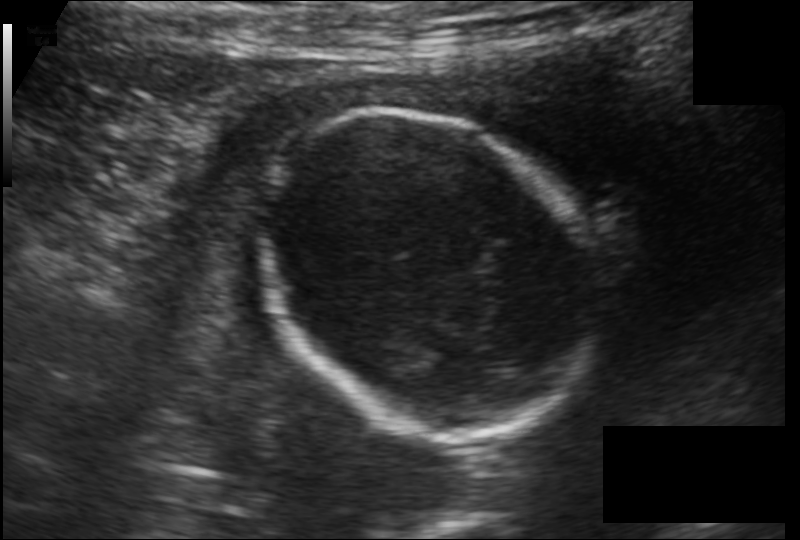
In this fetal head ultrasound, give the bounding box of the fetal head. Image width: 116.2 mm.

[254,113,601,431]